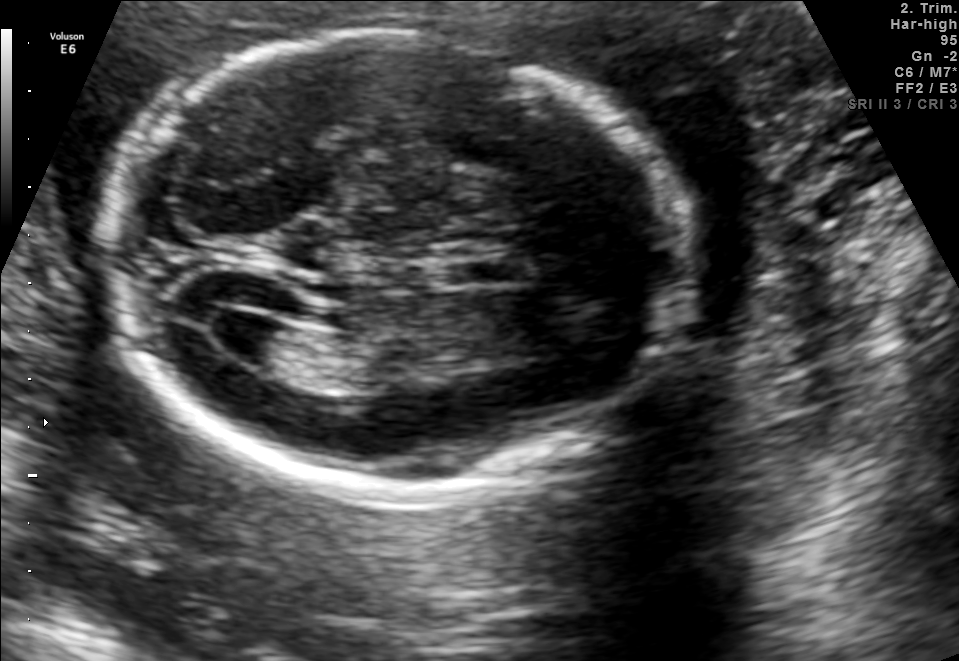
Fetal brain, trans-ventricular plane. Where is the fetal head?

Head bounding box: [92,28,701,503]